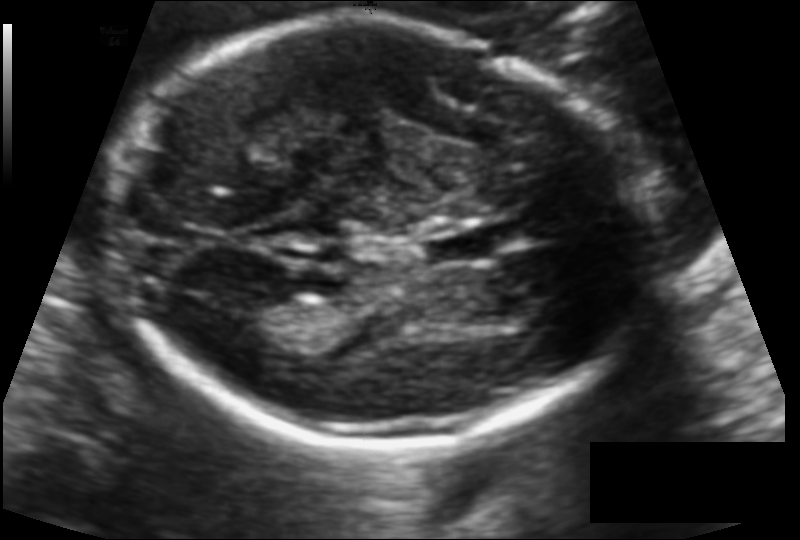
From this fetal ultrasound, estimate the head circumference (image width 90.9 mm).

Head circumference: 179.2 mm.